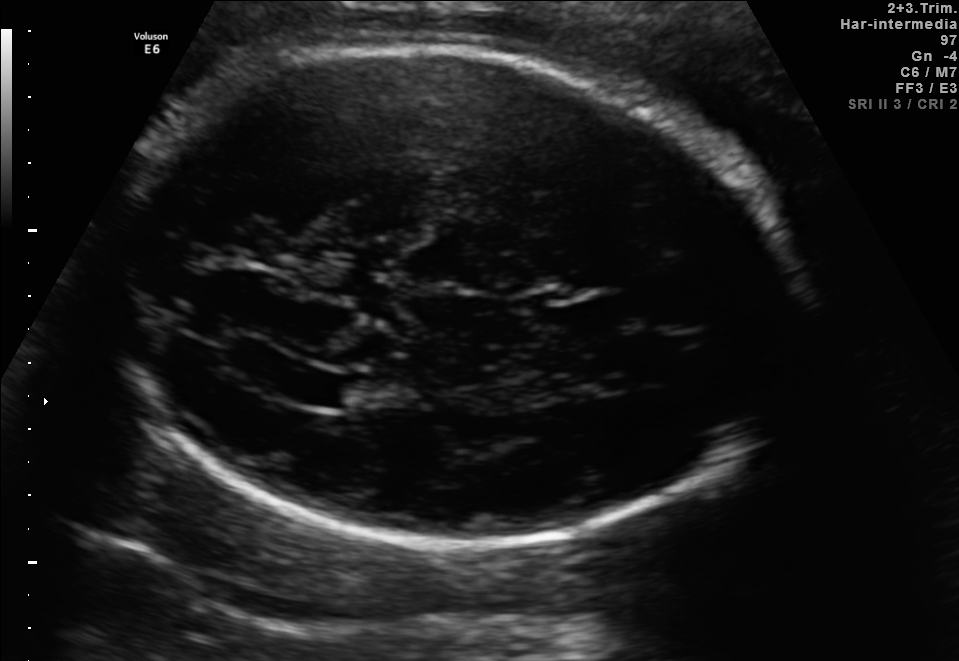
Fetal brain, trans-ventricular plane. Where is the lateral ventricle?

Lateral ventricle bounding box: [285,364,352,410]